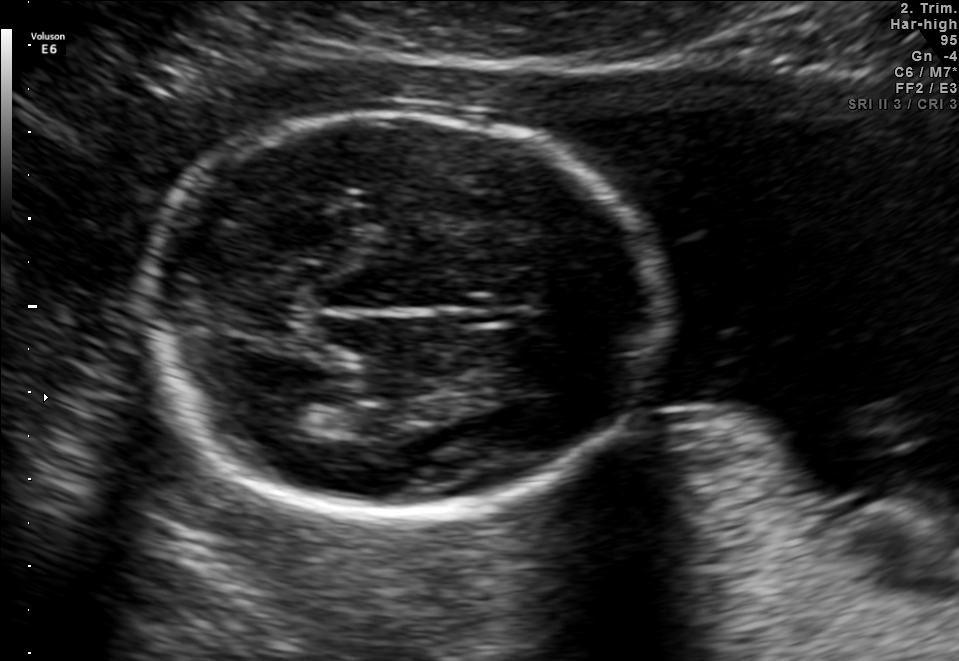
Fetal brain, trans-thalamic plane. Where is the fetal head?

Head bounding box: [138,111,667,510]